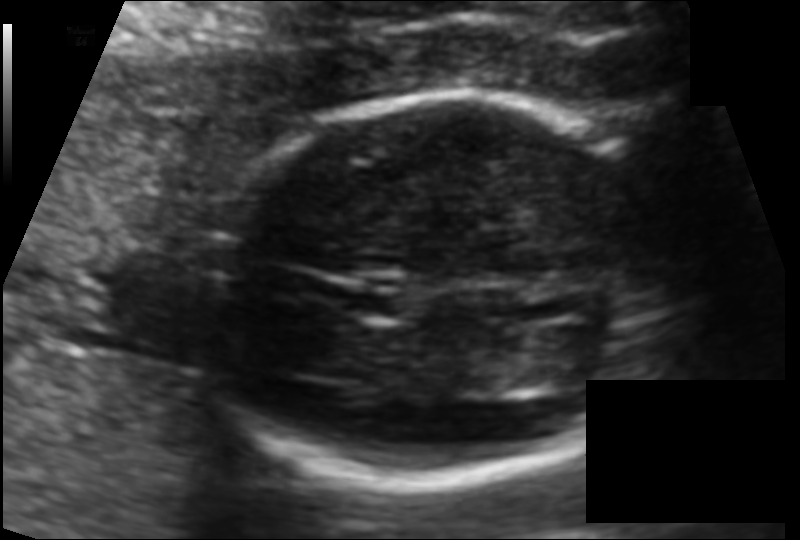
In this fetal head ultrasound, give bounding boxes for the head outline, cavum septum pellucidum (CSP), and lateral ventricle (LV), where visible. Image width: 80.0 mm.

Head: [191,95,687,486]